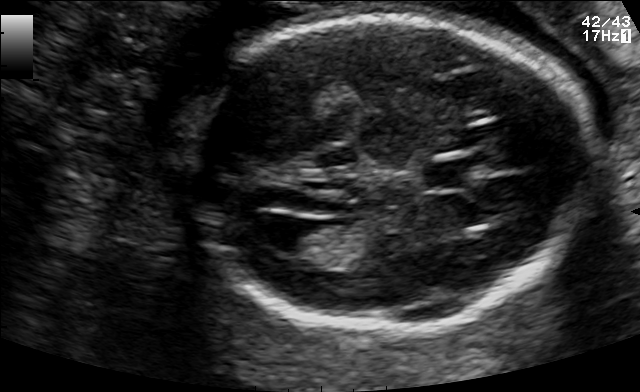
In this fetal brain, trans-ventricular plane, give the bounding box of the cavum septum pellucidum.

[423,151,504,192]